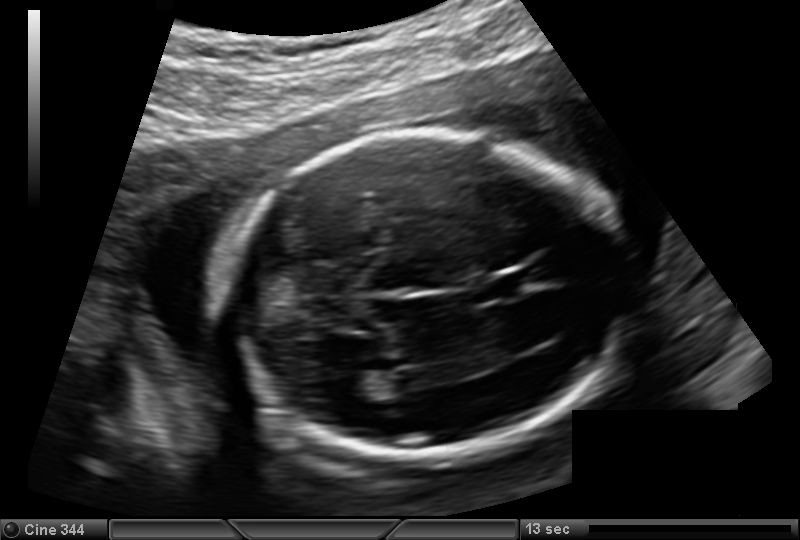
In this fetal head ultrasound, give the bounding box of the fetal head. Image width: 115.3 mm.

[219,127,632,462]